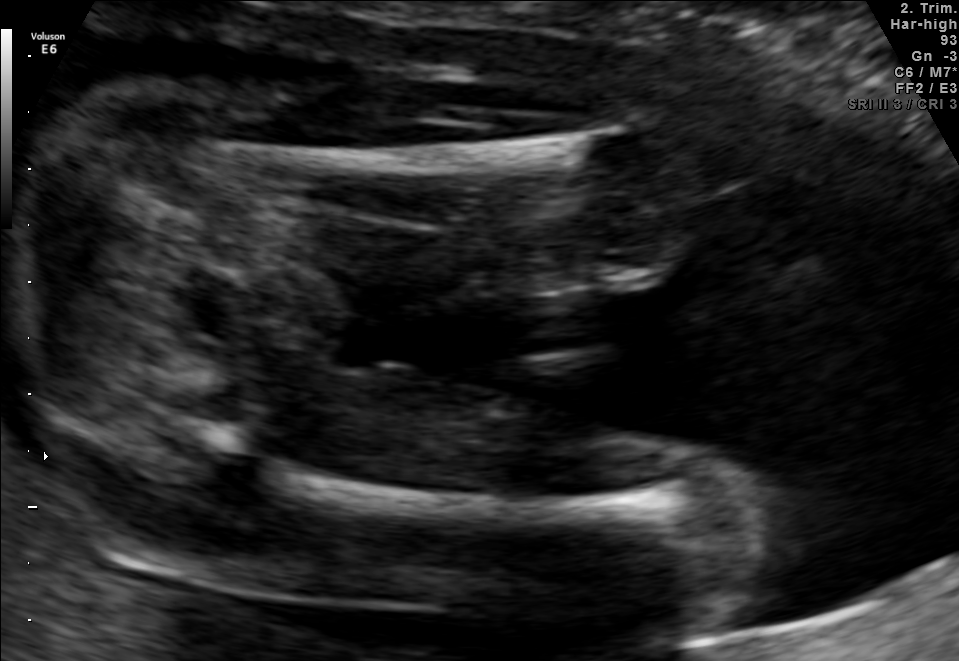
Classify this ultrasound image as one of these — fetal abdomen, fetal brain, fetal femur, fetal thorax, maternal cervix, or other. If it's fetal brain and one of the three standard brain planes (trans-thalamic, trans-cerebellum, trans-ventricular), name which.

Fetal femur